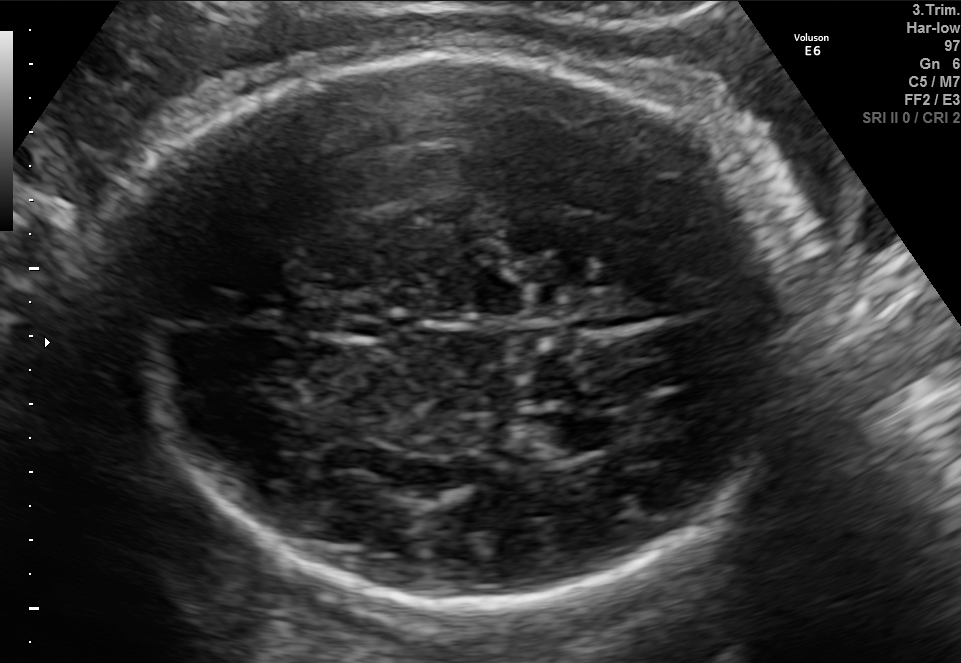
Fetal brain, trans-thalamic plane. Locate the lateral ventricle.

Lateral ventricle: [525,397,626,465]